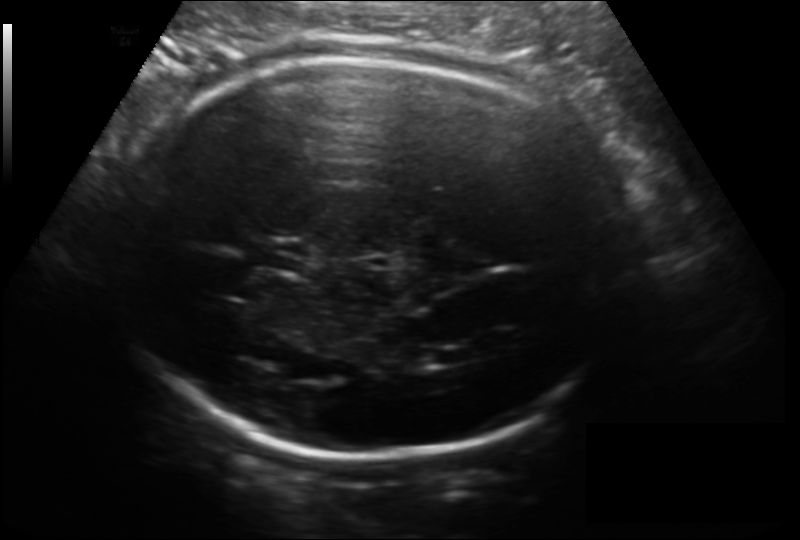
Fetal head ultrasound. Image width: 133.1 mm. Locate the fetal head.

Head: [109,59,629,457]